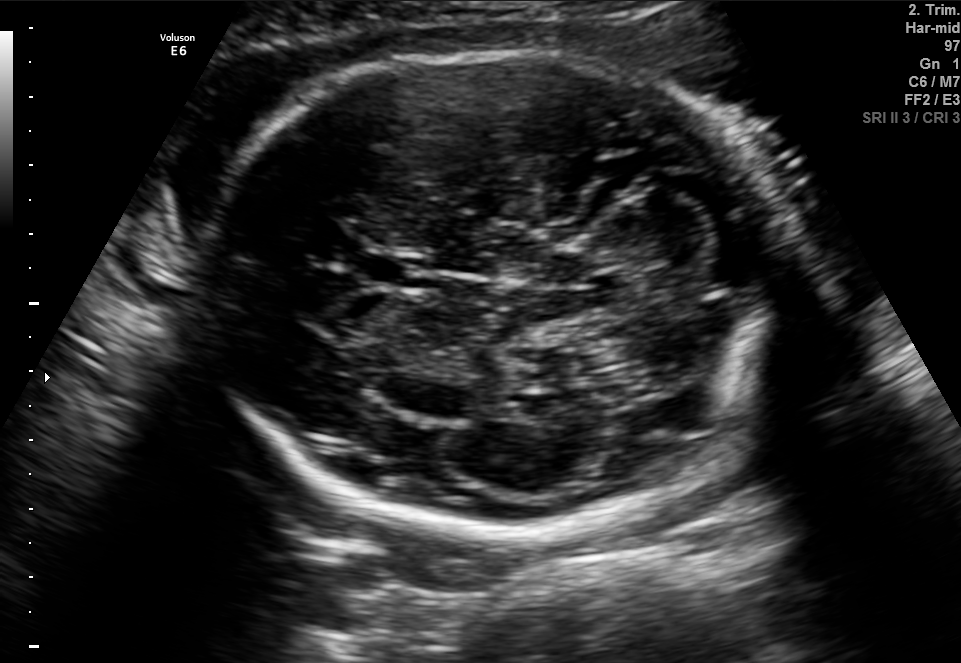
Fetal brain, trans-cerebellum plane. Where is the fetal head?

Head bounding box: [205,52,784,533]